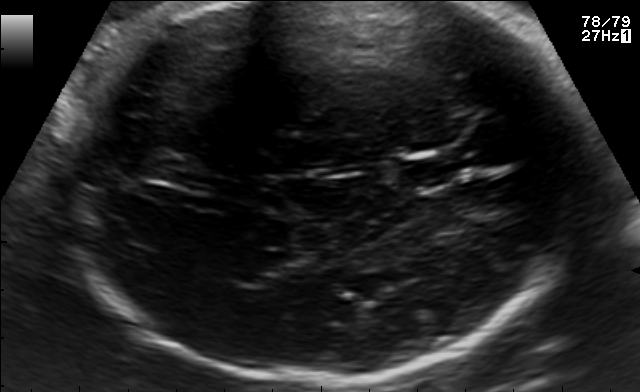
This is a 2D ultrasound frame. Does it show fetal abdomen, fetal brain, fetal femur, fetal thorax, maternal cervix, or other? If it's fetal brain and one of the three standard brain planes (trans-thalamic, trans-cerebellum, trans-ventricular), name which.

Fetal brain (trans-thalamic plane)